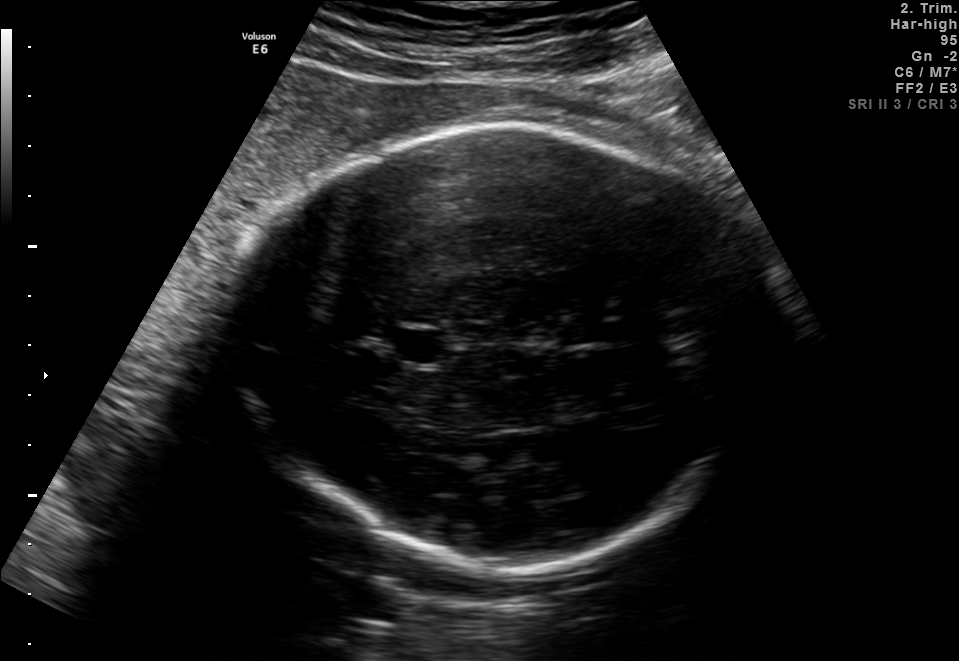
In this fetal brain, trans-thalamic plane, give the bounding box of the cavum septum pellucidum.

[390,328,447,366]